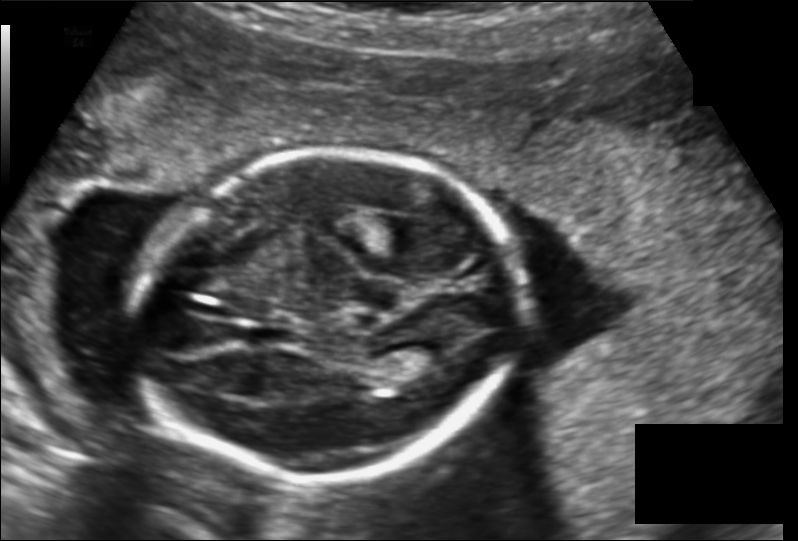
Fetal head ultrasound. Image width: 118.8 mm. Where is the fetal head?

Head bounding box: [134,151,524,480]